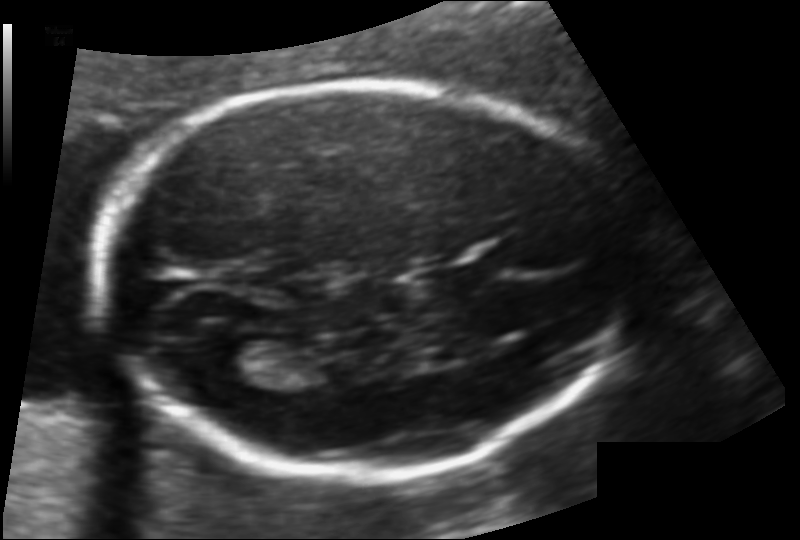
Estimate the fetal head circumference from this 2D ultrasound. Image width: 93.3 mm.

Head circumference: 177.9 mm.